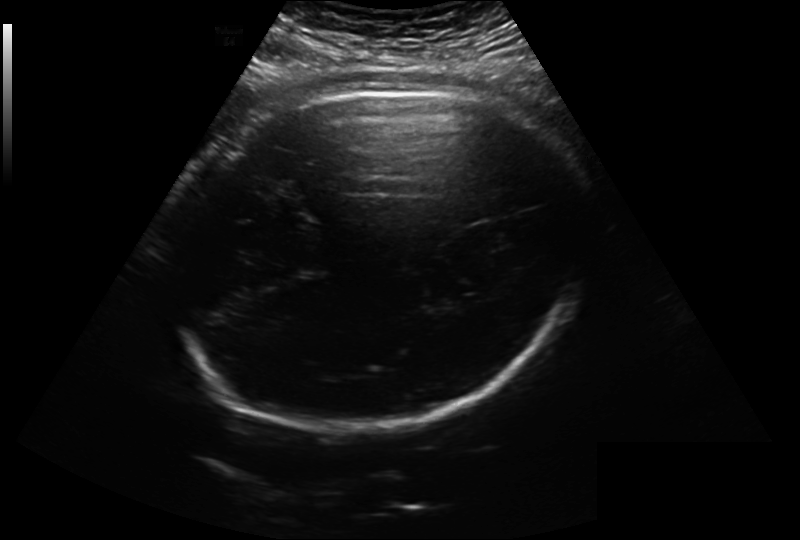
Estimate the fetal head circumference from this 2D ultrasound.

Head circumference: 346.4 mm (image width 223.6 mm).